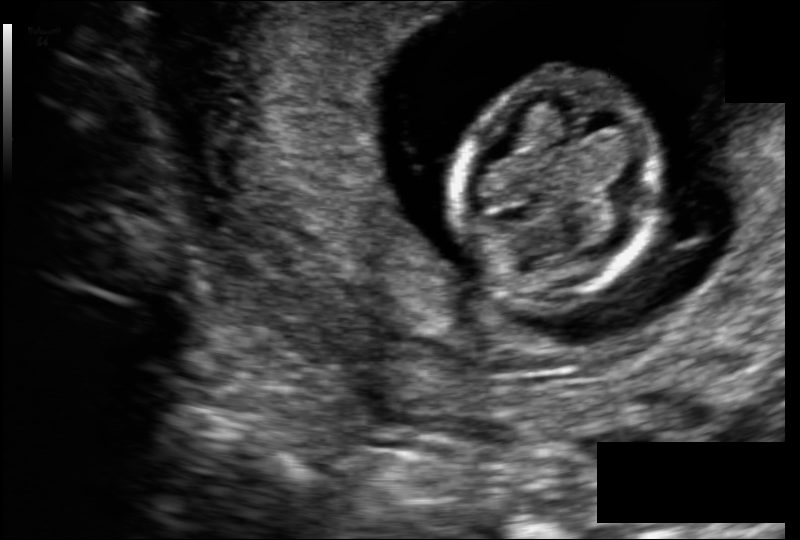
In this fetal head ultrasound, give bounding boxes for the head outline, cavum septum pellucidum (CSP), and lateral ventricle (LV), where visible. Image width: 87.2 mm.

Head: [451,74,662,301]